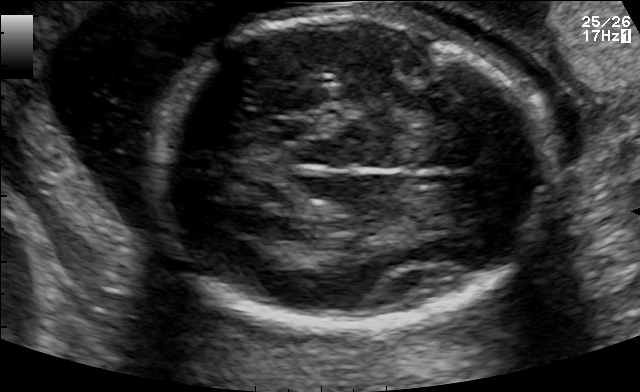
Classify this ultrasound image as one of these — fetal abdomen, fetal brain, fetal femur, fetal thorax, maternal cervix, or other. If it's fetal brain and one of the three standard brain planes (trans-thalamic, trans-cerebellum, trans-ventricular), name which.

Fetal brain (trans-thalamic plane)